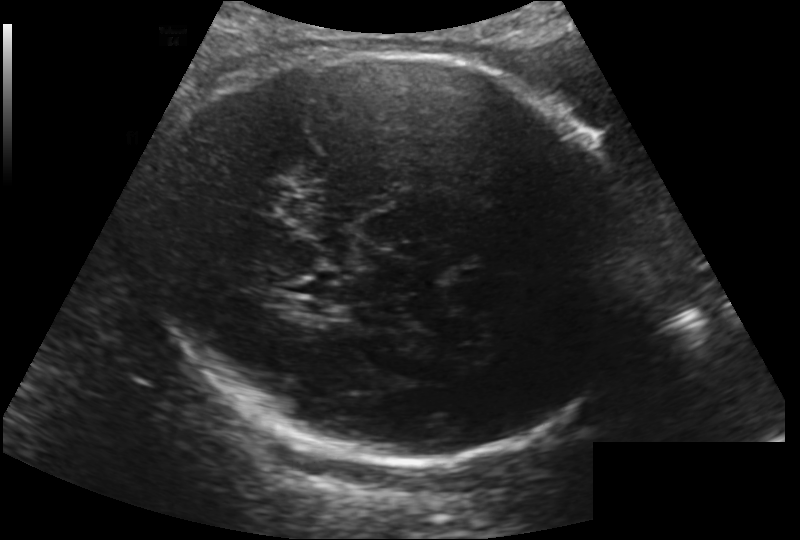
Fetal head ultrasound. Image width: 160.1 mm. Where is the fetal head?

Head bounding box: [152,51,638,464]